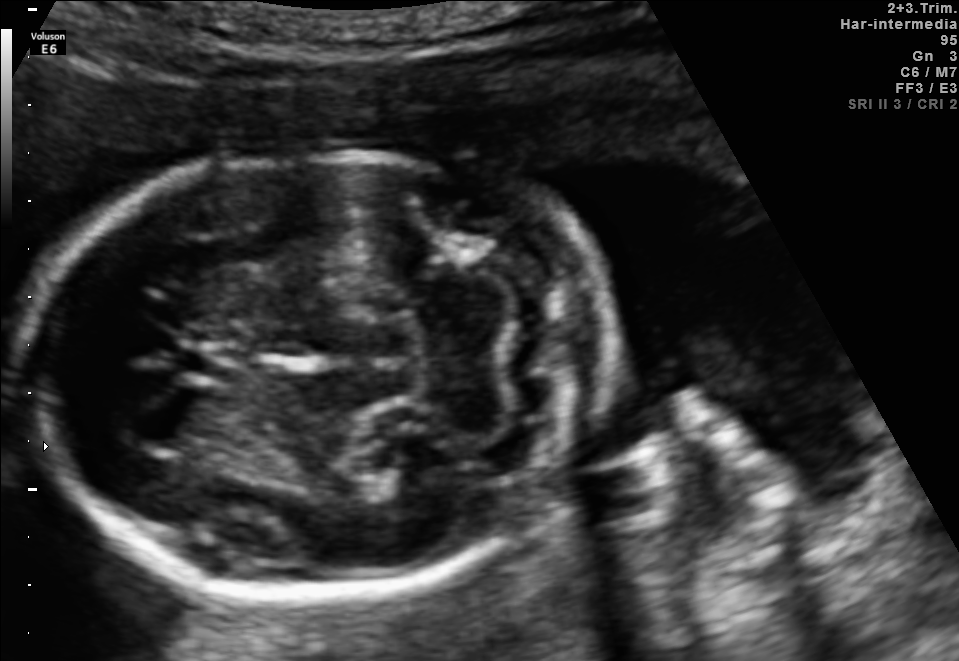
Fetal brain, trans-cerebellum plane. Locate the fetal head.

Head: [22,153,613,594]